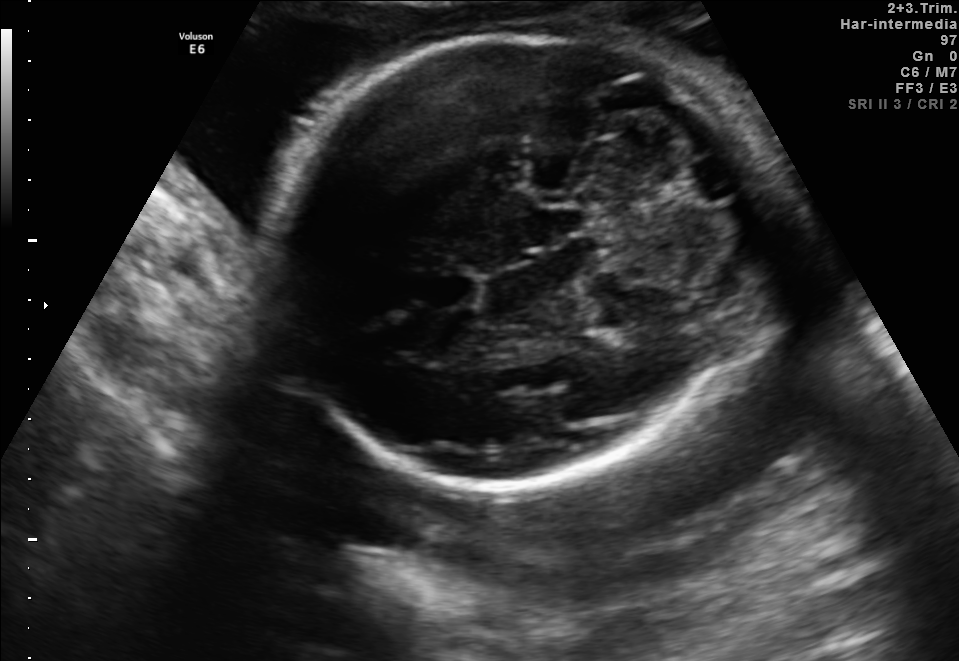
Fetal brain, trans-cerebellum plane. Locate the cavum septum pellucidum.

CSP: [413,271,477,308]